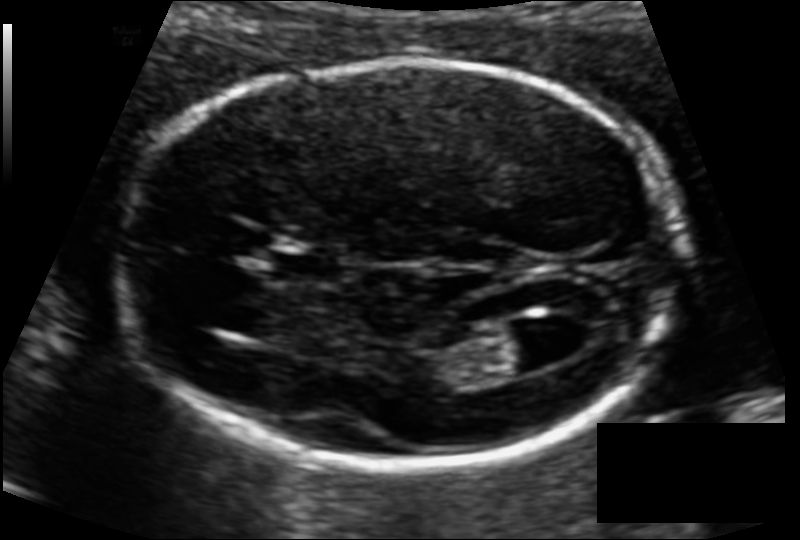
In this fetal head ultrasound, give the bounding box of the cavum septum pellucidum. Image width: 83.4 mm.

[272,253,342,281]